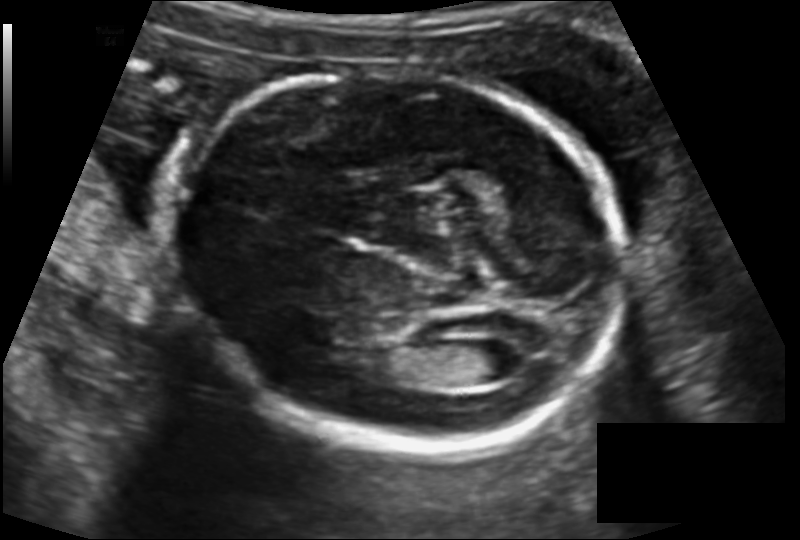
From this fetal ultrasound, estimate the head circumference (image width 103.4 mm).

Head circumference: 173.9 mm.